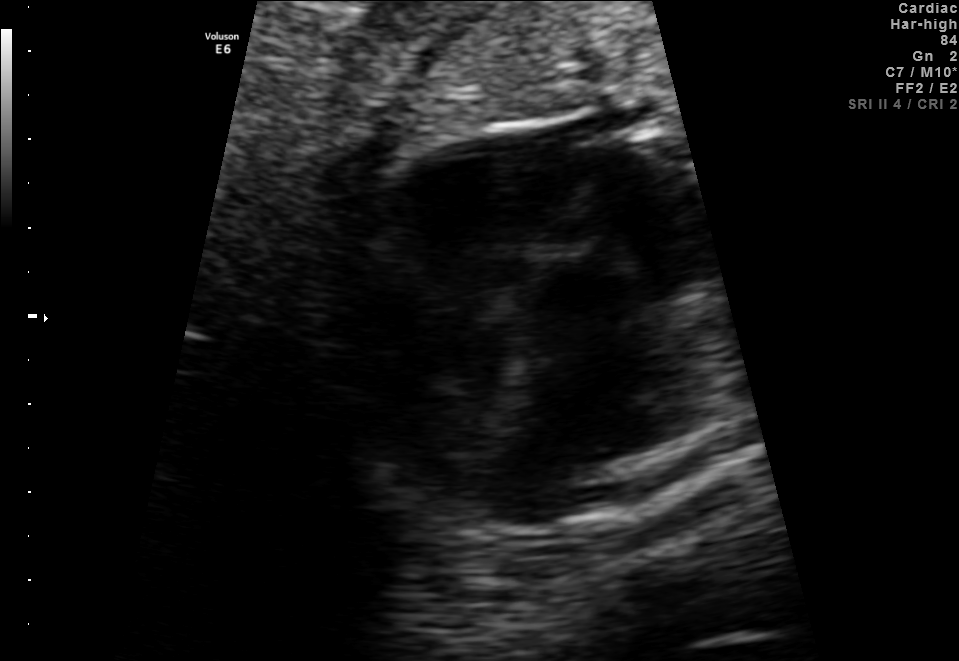
Which standard ultrasound plane is shown: fetal abdomen, fetal brain, fetal femur, fetal thorax, maternal cervix, or other? If it's fetal brain and one of the three standard brain planes (trans-thalamic, trans-cerebellum, trans-ventricular), name which.

Fetal thorax